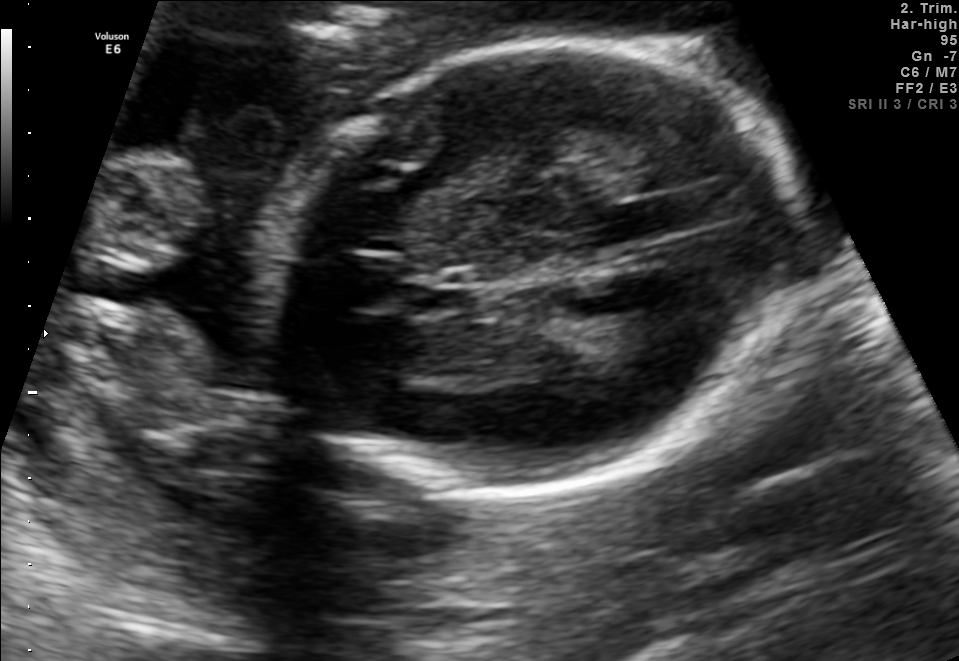
Fetal brain, trans-thalamic plane. Where is the fetal head?

Head bounding box: [266,41,801,498]